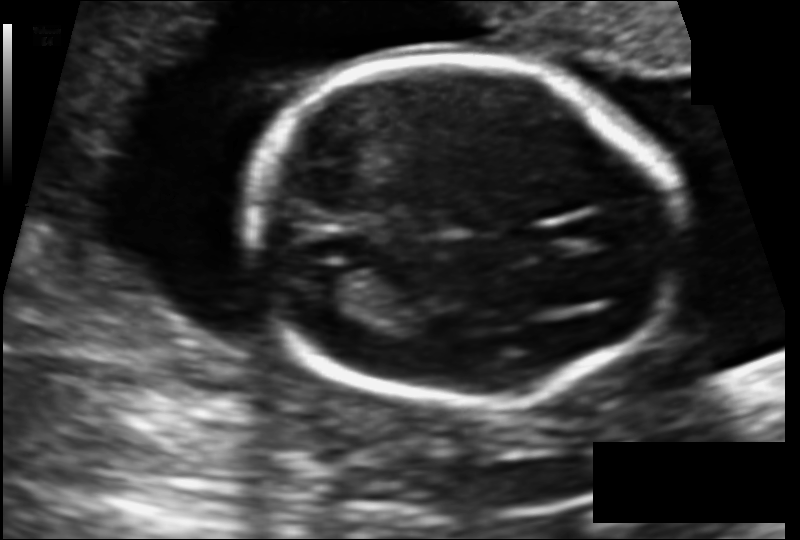
Measure the fetal head circumference shown in this ultrasound image. Image width: 96.7 mm.

Head circumference: 153.8 mm.